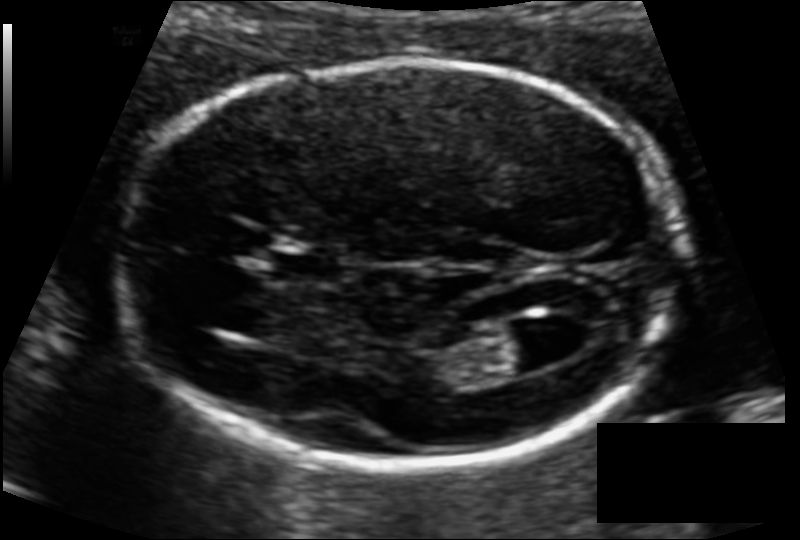
Fetal head ultrasound. Image width: 83.4 mm. Where is the fetal head?

Head bounding box: [121,60,686,462]